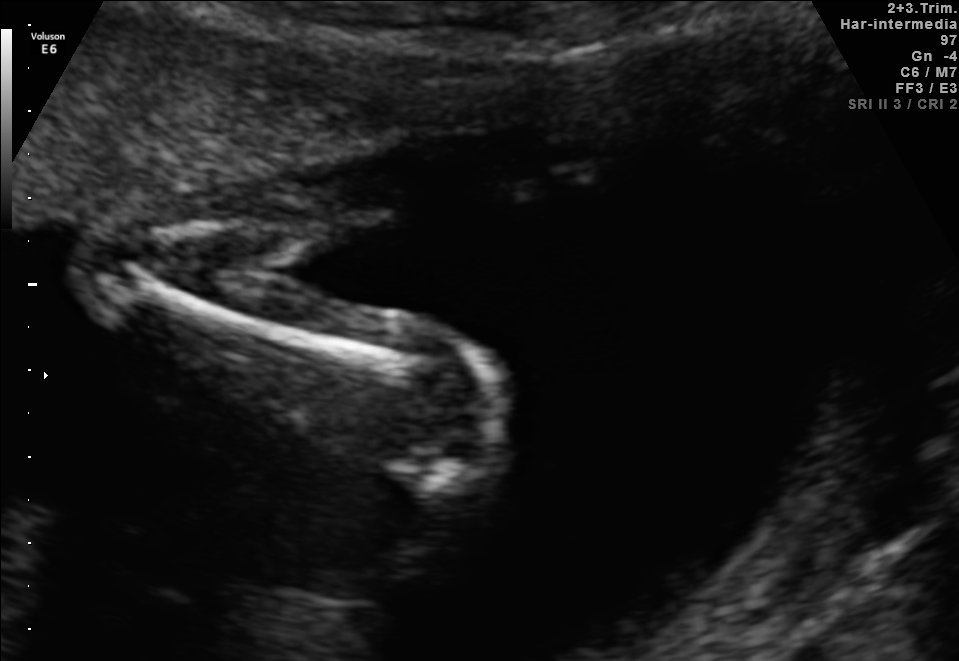
Which standard ultrasound plane is shown: fetal abdomen, fetal brain, fetal femur, fetal thorax, maternal cervix, or other? If it's fetal brain and one of the three standard brain planes (trans-thalamic, trans-cerebellum, trans-ventricular), name which.

Fetal femur